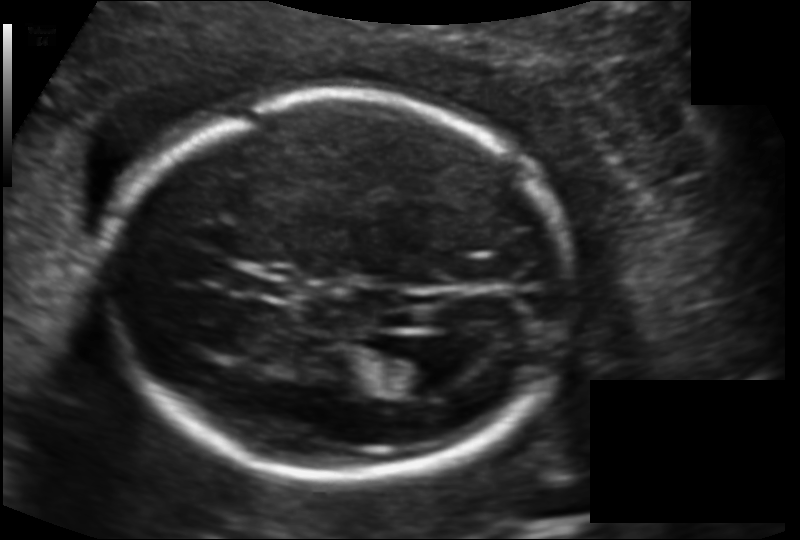
What is the fetal head circumference? Image width is 107.3 mm.

183.5 mm